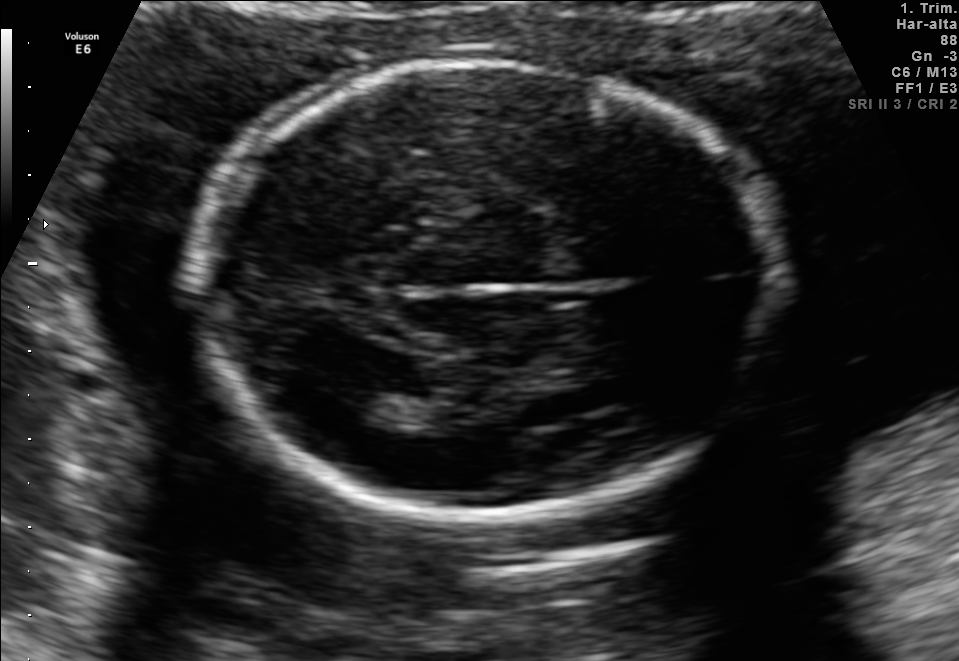
Fetal brain, trans-thalamic plane. Give [x1,y1,x2,y2] bounding boxes for each visible structure among: fetal head, CSP, LV.

Head: [196,63,779,518]
Lateral ventricle: [325,376,405,434]